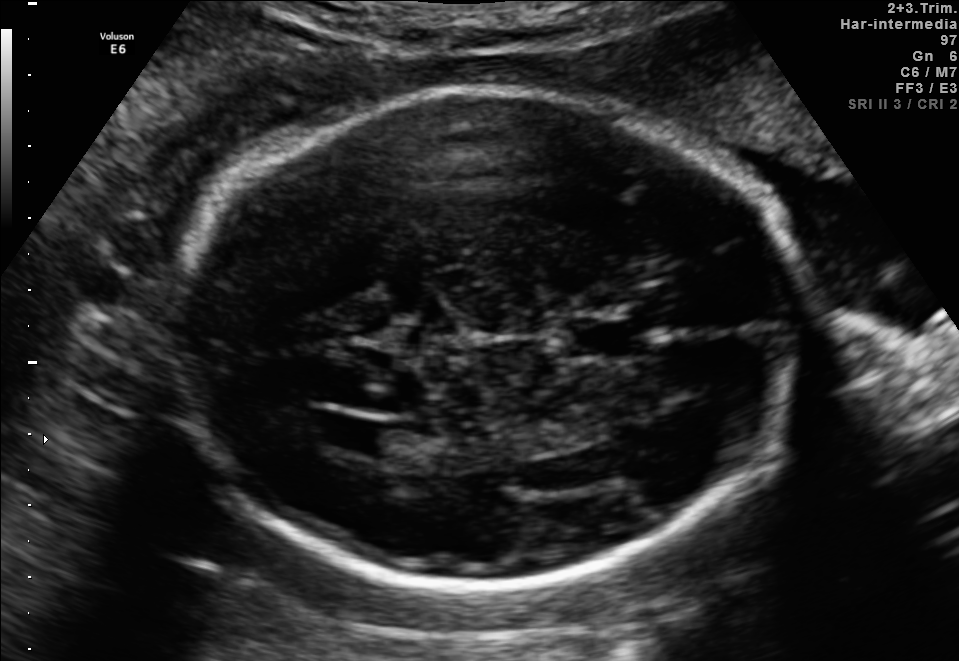
In this fetal brain, trans-ventricular plane, give bounding boxes for the head outline, cavum septum pellucidum (CSP), and lateral ventricle (LV), where visible.

Head: [161,85,816,592]
CSP: [554,321,641,355]
Lateral ventricle: [320,411,383,458]